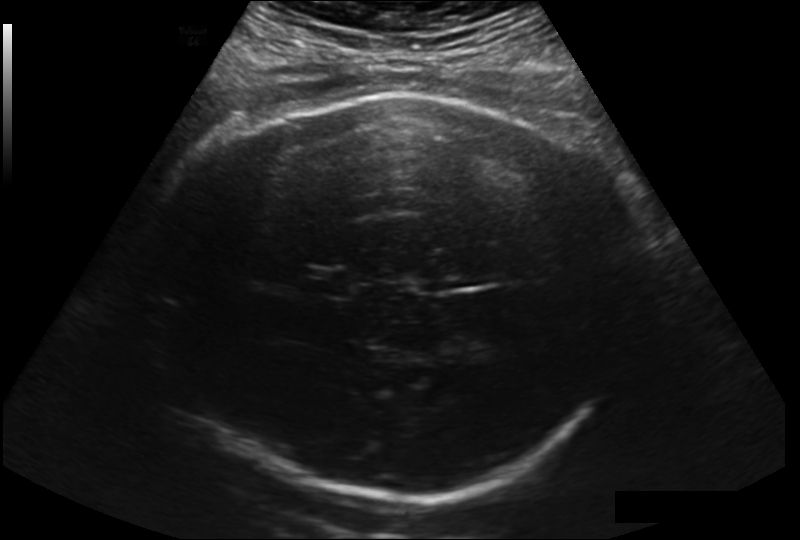
Fetal head ultrasound. Image width: 179.8 mm. Locate the fetal head and, if visible, the cavum septum pellucidum (CSP) and lateral ventricle (LV). Give bounding boxes as [x1,y1,x2,y2].

Head: [141,92,631,497]